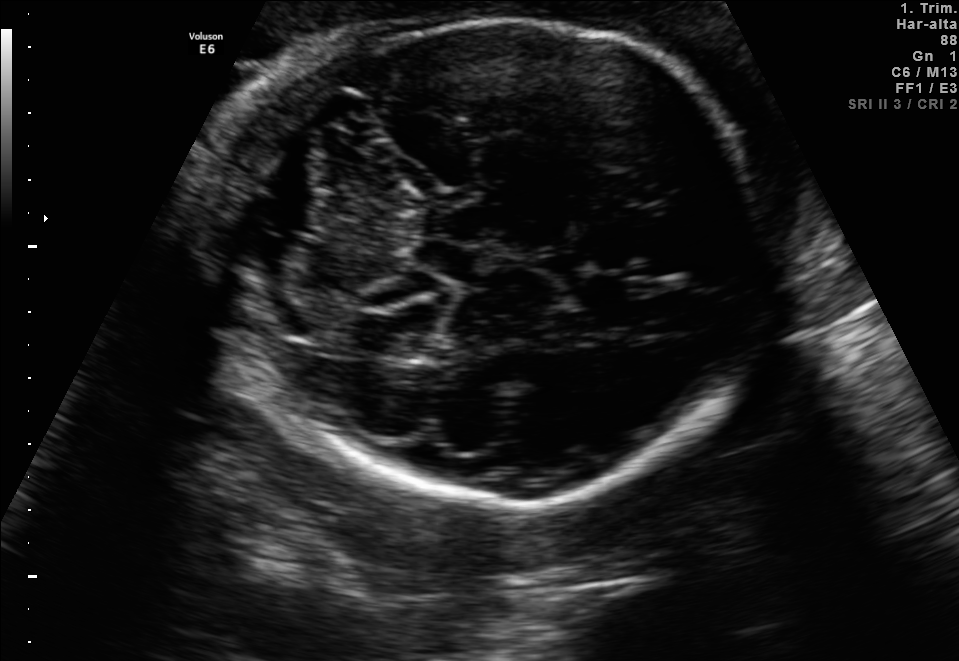
In this fetal brain, trans-cerebellum plane, give bounding boxes for the head outline, cavum septum pellucidum (CSP), and lateral ventricle (LV), where visible.

Head: [214,18,769,507]